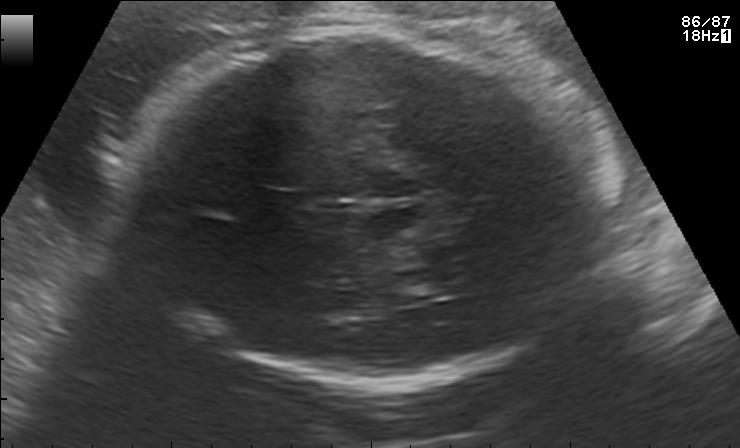
Classify this ultrasound image as one of these — fetal abdomen, fetal brain, fetal femur, fetal thorax, maternal cervix, or other. If it's fetal brain and one of the three standard brain planes (trans-thalamic, trans-cerebellum, trans-ventricular), name which.

Fetal brain (trans-thalamic plane)